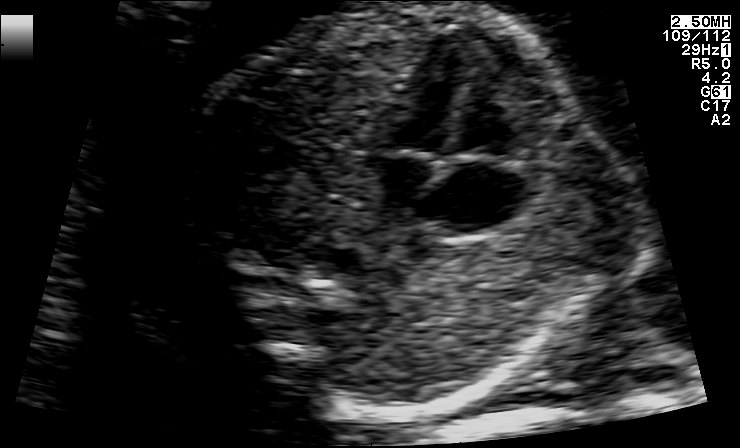
Which standard ultrasound plane is shown: fetal abdomen, fetal brain, fetal femur, fetal thorax, maternal cervix, or other? If it's fetal brain and one of the three standard brain planes (trans-thalamic, trans-cerebellum, trans-ventricular), name which.

Fetal thorax